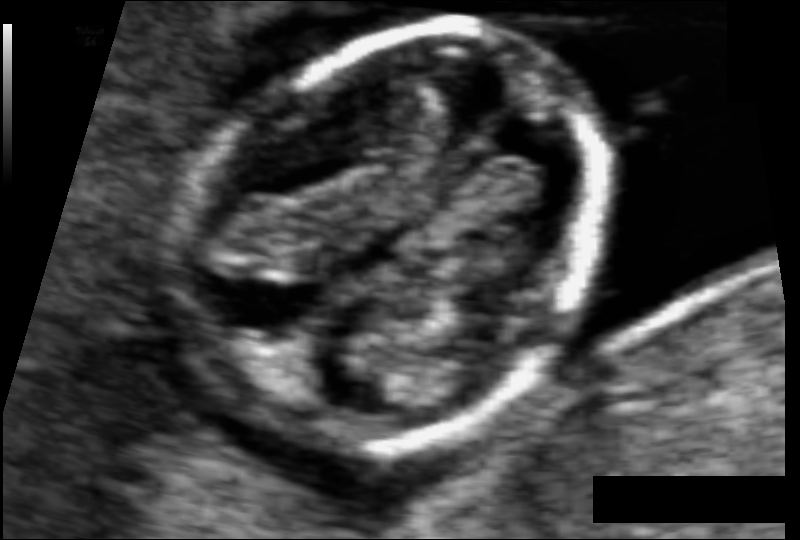
What is the fetal head circumference? Image width is 47.6 mm.

82.9 mm